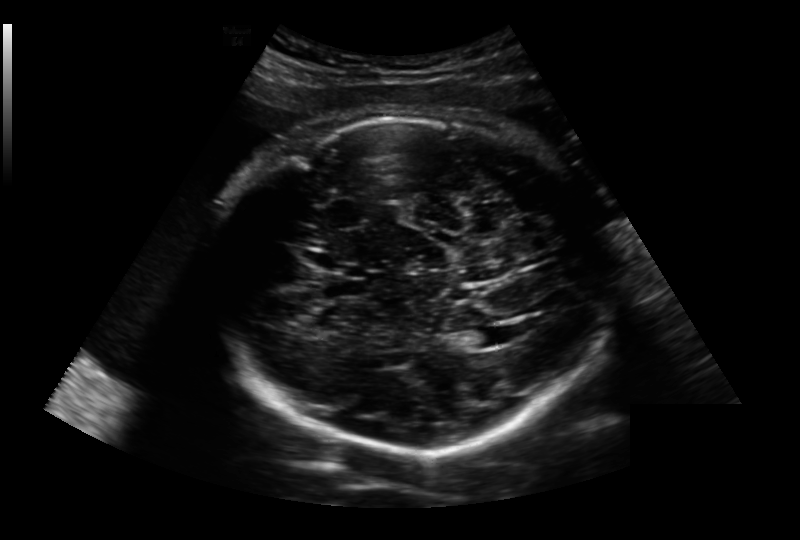
Fetal head ultrasound. Image width: 188.7 mm. Where is the fetal head?

Head bounding box: [208,115,609,454]